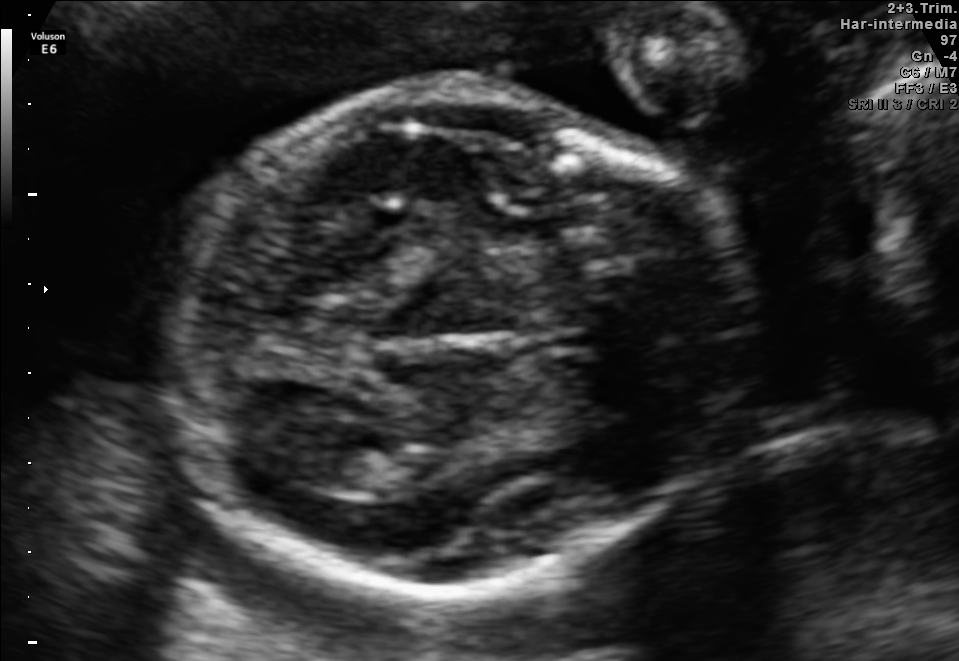
In this fetal brain, trans-thalamic plane, give the bounding box of the lateral ventricle.

[304,439,393,496]